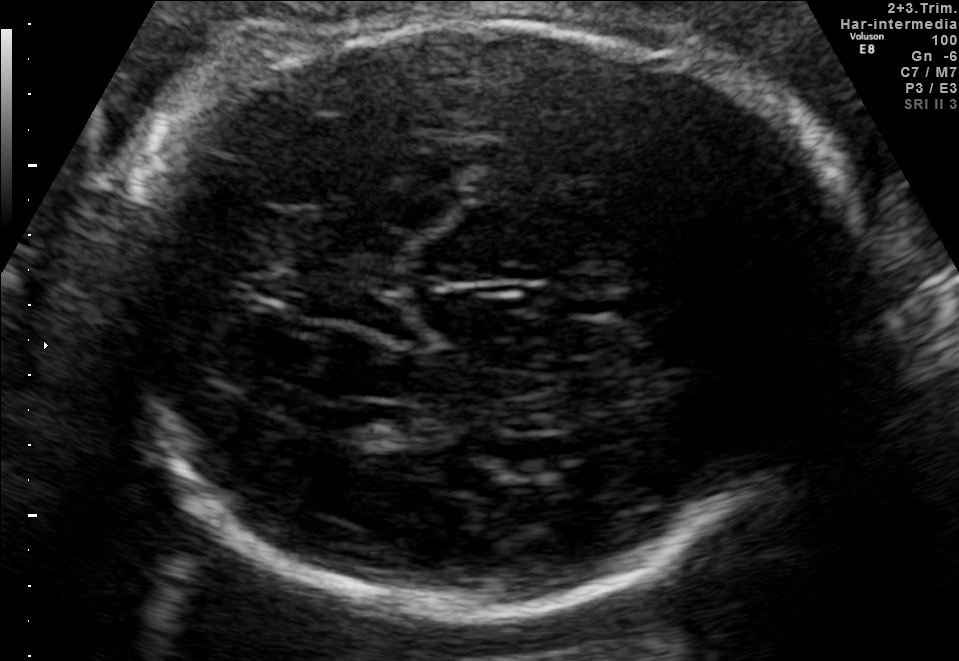
Fetal brain, trans-thalamic plane. Where is the lateral ventricle?

Lateral ventricle bounding box: [325,400,417,447]